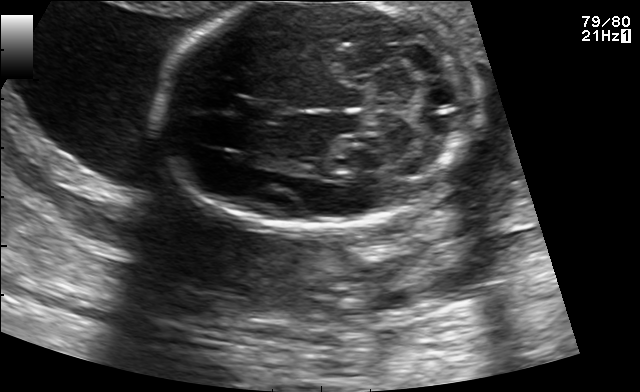
Fetal brain, trans-cerebellum plane. Locate the fetal head.

Head: [156,3,483,228]